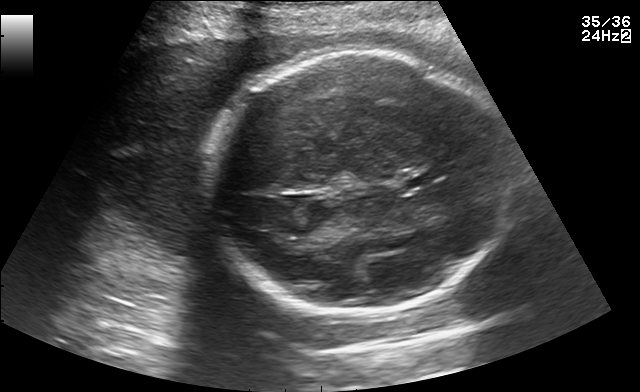
Fetal brain, trans-thalamic plane. Locate the fetal head and, if visible, the cavum septum pellucidum (CSP) and lateral ventricle (LV). Give bounding boxes as [x1,y1,x2,y2].

Head: [206,49,509,312]
CSP: [404,167,442,191]